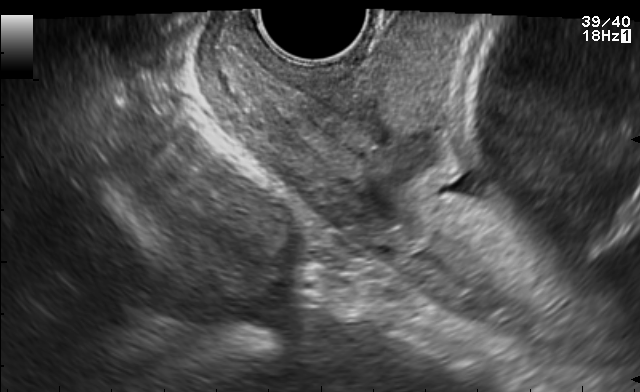
Classify this ultrasound image as one of these — fetal abdomen, fetal brain, fetal femur, fetal thorax, maternal cervix, or other. If it's fetal brain and one of the three standard brain planes (trans-thalamic, trans-cerebellum, trans-ventricular), name which.

Maternal cervix